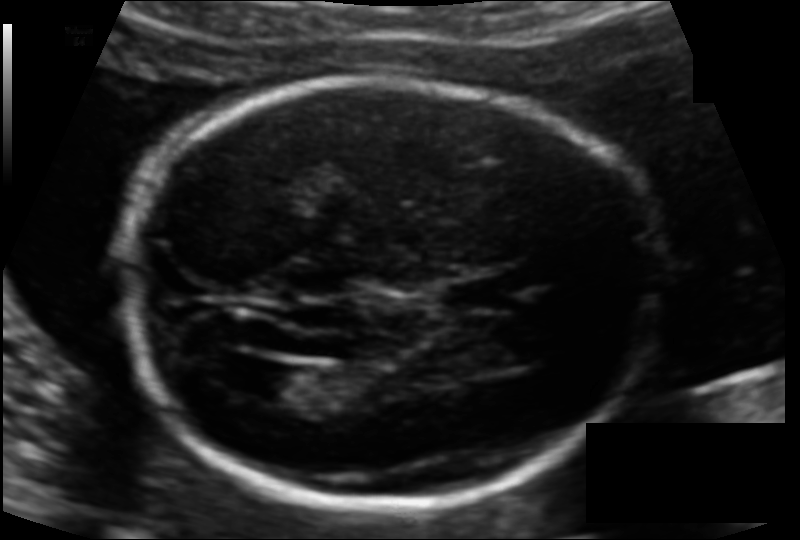
In this fetal head ultrasound, give the bounding box of the fetal head. Image width: 90.3 mm.

[121,80,662,506]